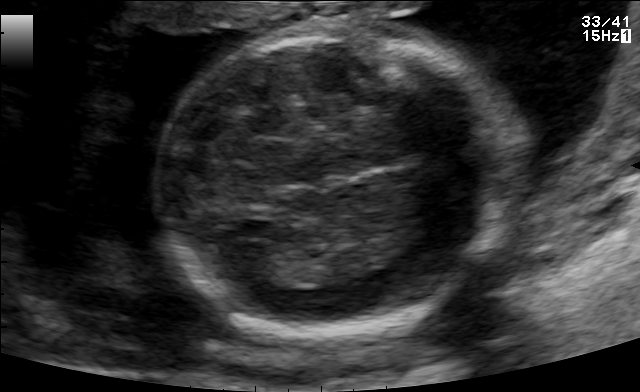
Fetal brain, trans-thalamic plane. Give [x1,y1,x2,y2] bounding boxes for each visible structure among: fetal head, CSP, LV.

Head: [163,27,503,337]